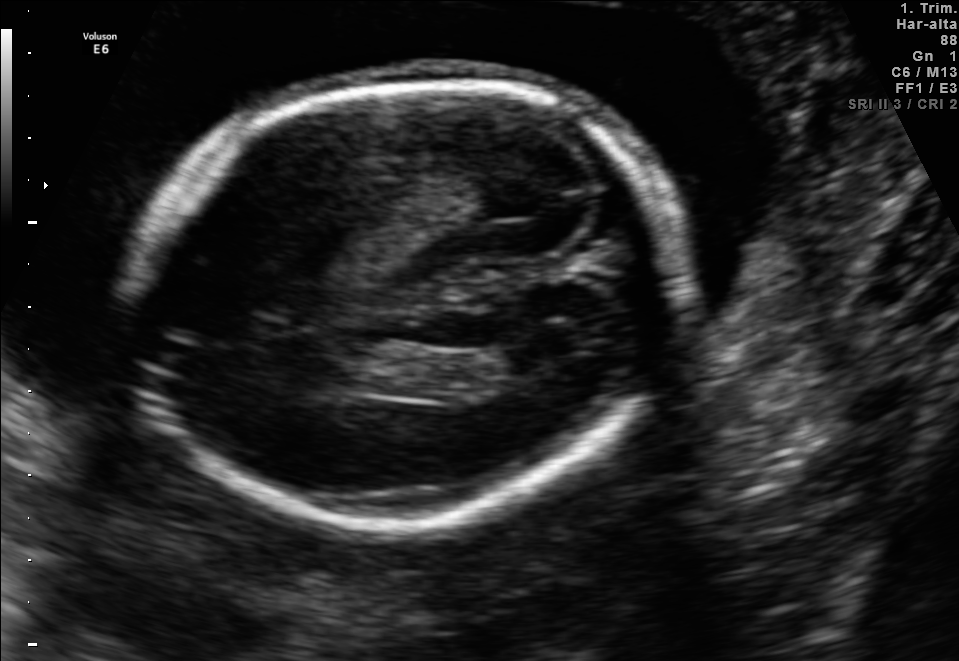
In this fetal brain, trans-ventricular plane, give bounding boxes for the head outline, cavum septum pellucidum (CSP), and lateral ventricle (LV), where visible.

Head: [121,73,702,532]